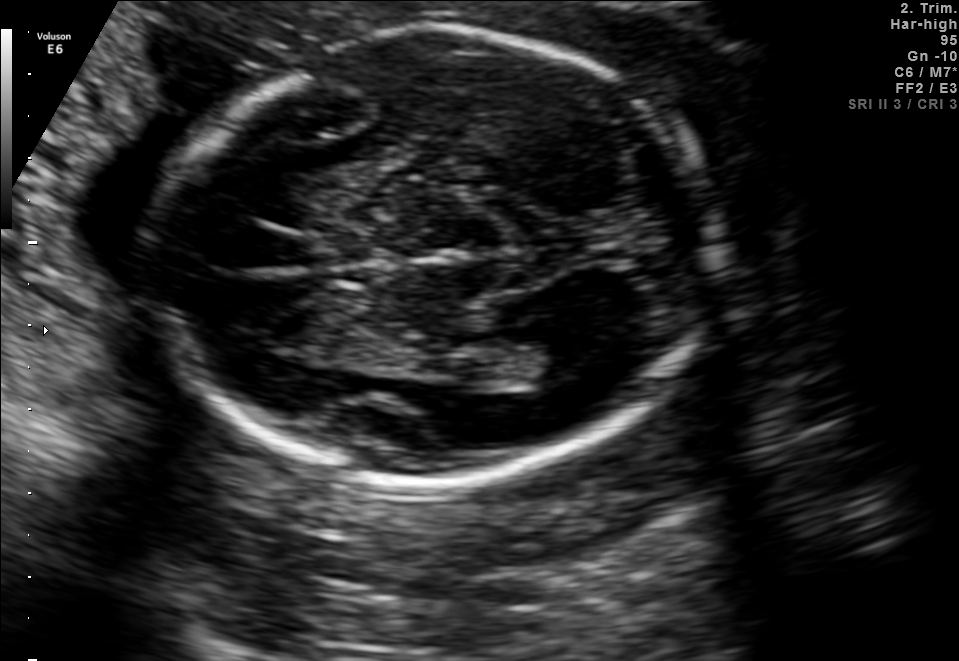
Fetal brain, trans-ventricular plane. Give [x1,y1,x2,y2] bounding boxes for each visible structure among: fetal head, CSP, LV.

Head: [148,28,727,489]
CSP: [305,248,384,283]
Lateral ventricle: [521,324,604,383]